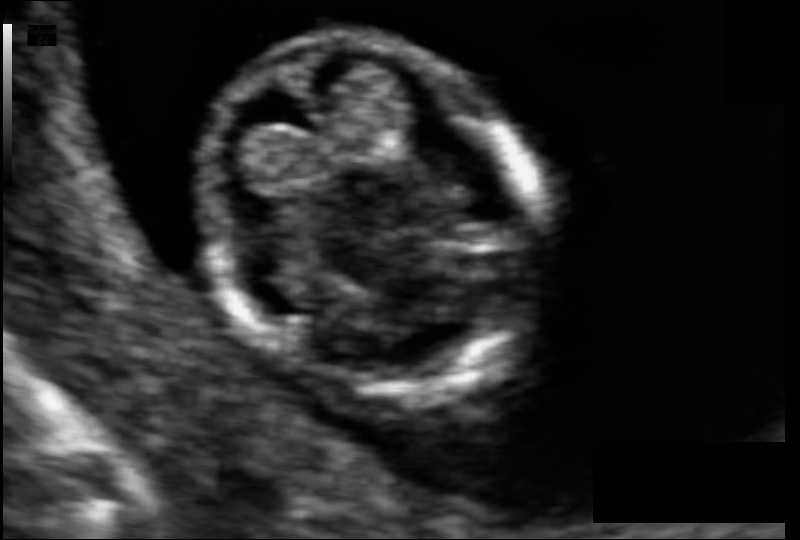
Fetal head ultrasound. Image width: 50.8 mm. Locate the fetal head and, if visible, the cavum septum pellucidum (CSP) and lateral ventricle (LV). Give bounding boxes as [x1,y1,x2,y2].

Head: [206,35,537,402]